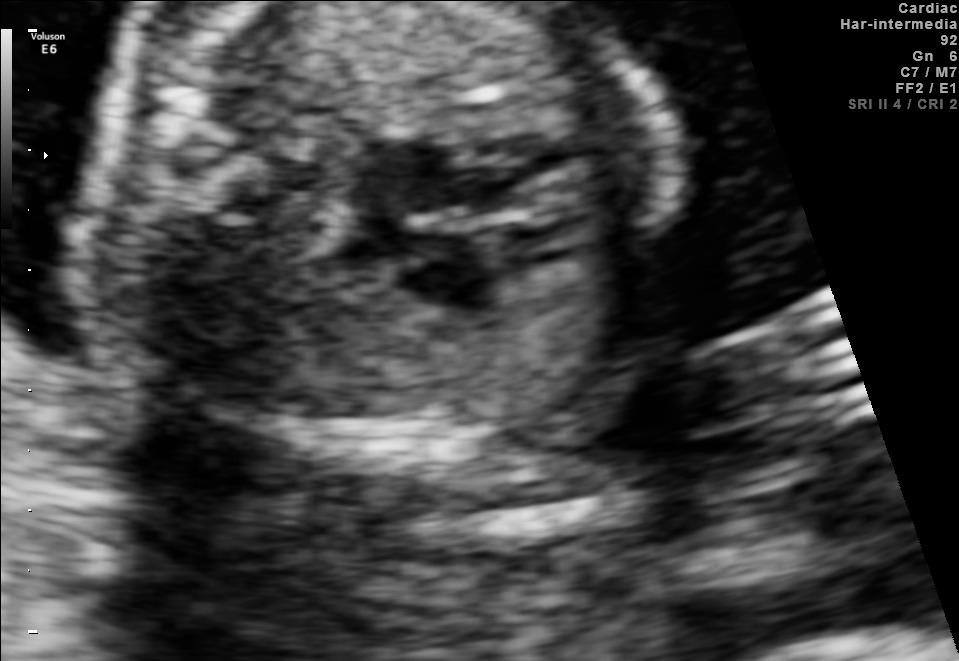
Which standard ultrasound plane is shown: fetal abdomen, fetal brain, fetal femur, fetal thorax, maternal cervix, or other? If it's fetal brain and one of the three standard brain planes (trans-thalamic, trans-cerebellum, trans-ventricular), name which.

Fetal thorax